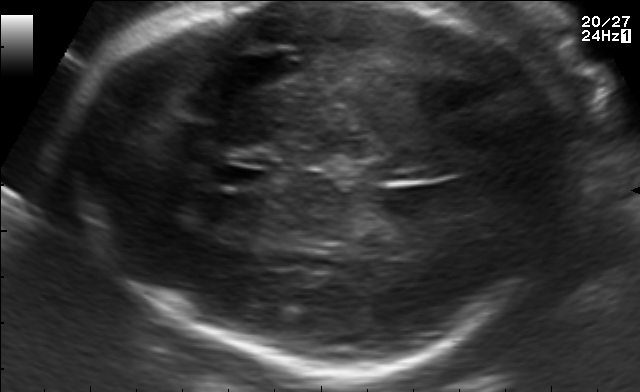
Fetal brain, trans-thalamic plane. Locate the fetal head.

Head: [46,4,561,362]